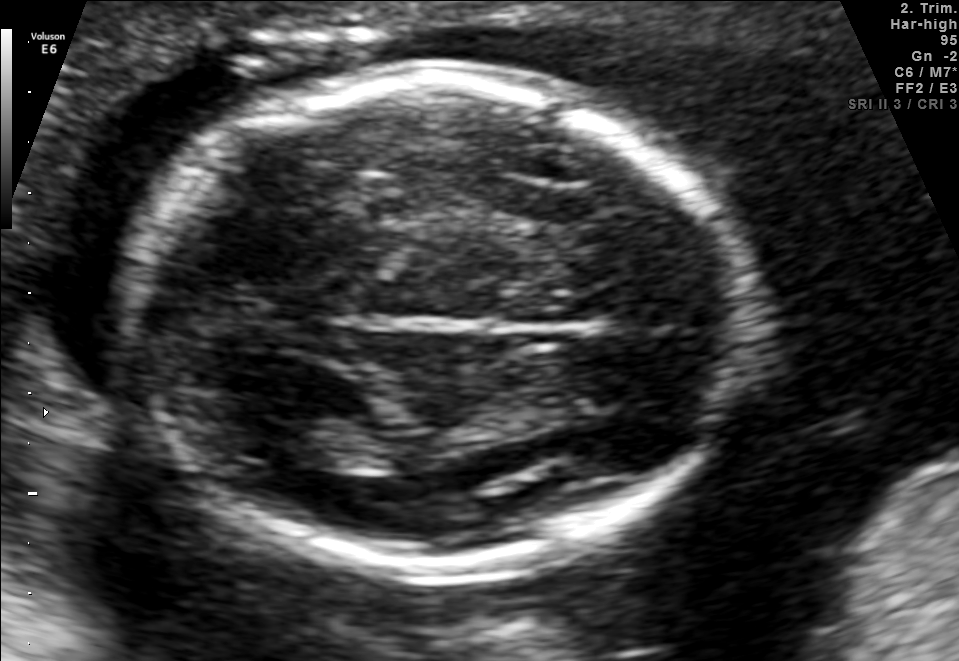
In this fetal brain, trans-thalamic plane, give the bounding box of the lateral ventricle.

[245,413,345,473]